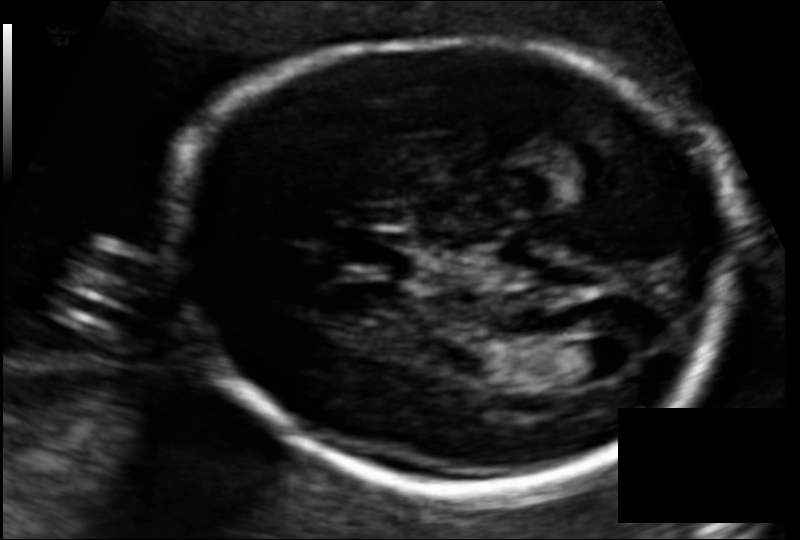
From this fetal ultrasound, estimate the head circumference (image width 86.4 mm).

Head circumference: 182.0 mm.